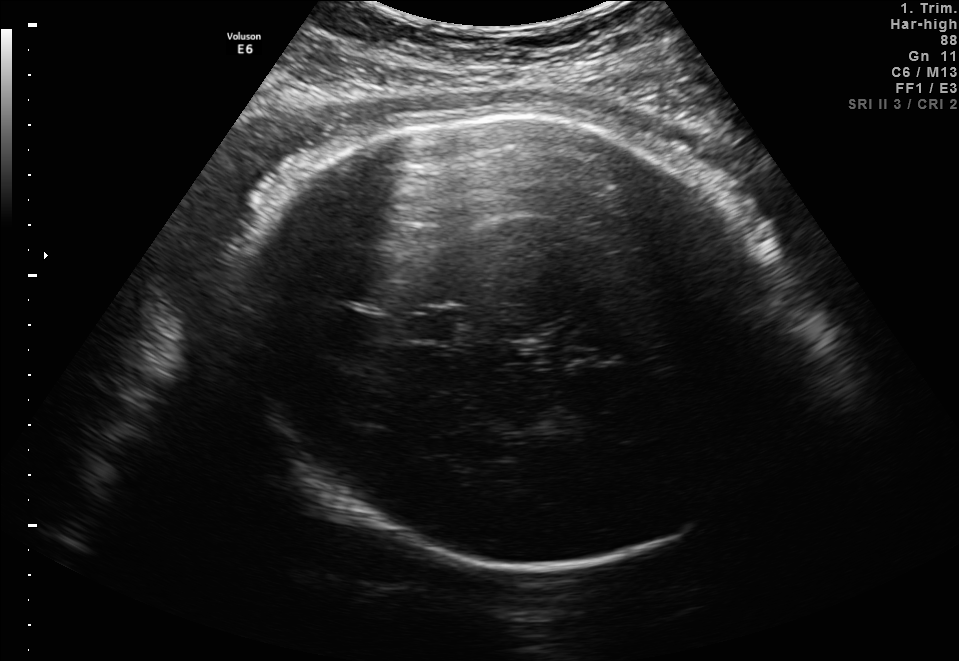
In this fetal brain, trans-thalamic plane, give the bounding box of the fetal head.

[236,118,785,565]